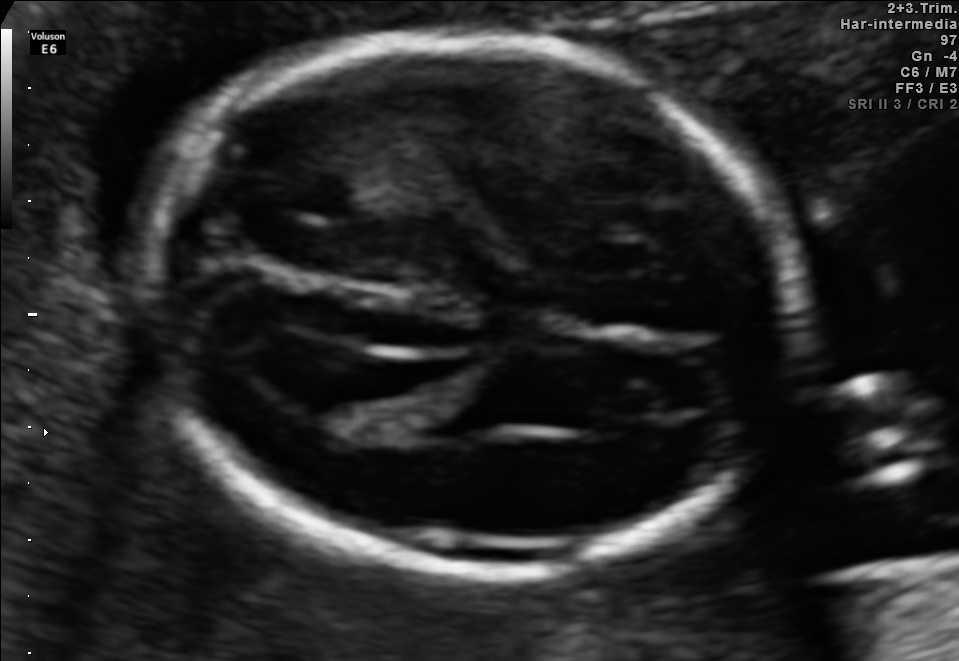
Fetal brain, trans-ventricular plane. Locate the fetal head.

Head: [134,27,821,590]